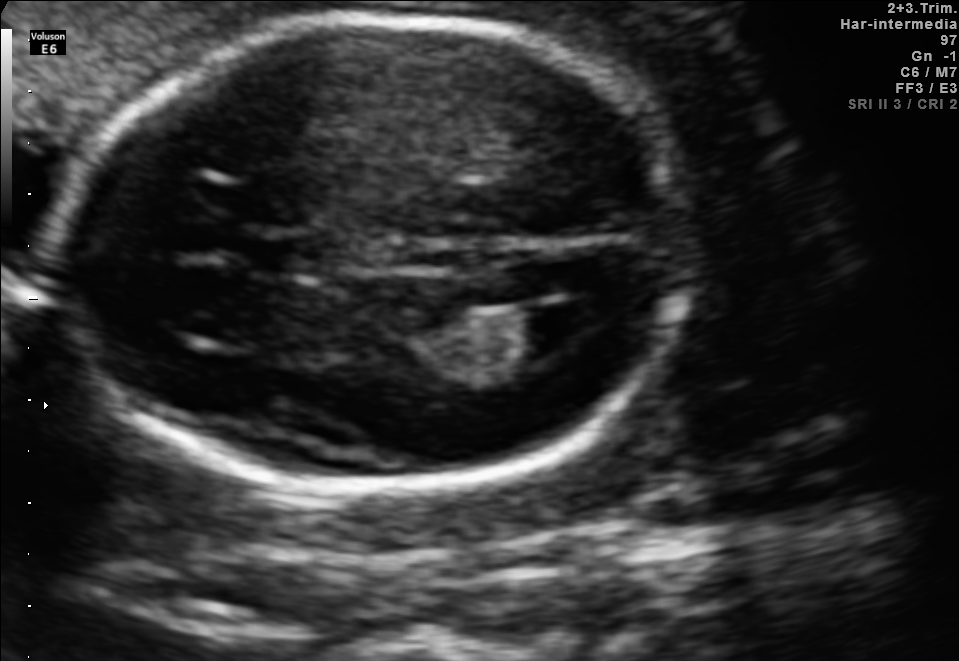
In this fetal brain, trans-ventricular plane, give the bounding box of the cavum septum pellucidum.

[248,239,323,272]